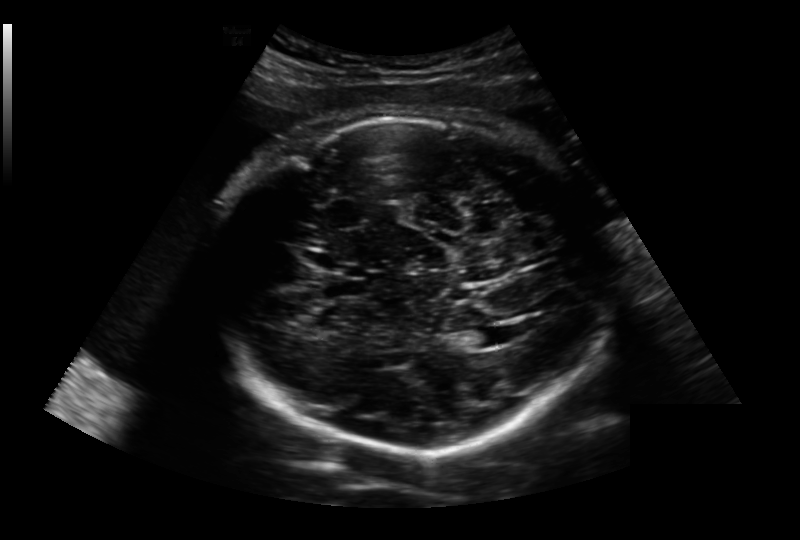
Fetal head ultrasound. Image width: 188.7 mm. Where is the cavum septum pellucidum?

CSP bounding box: [320,277,372,300]